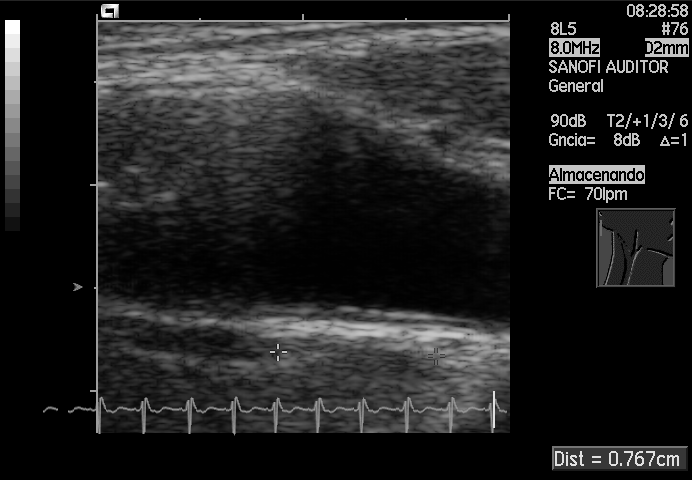
This is a 2D ultrasound frame. Does it show fetal abdomen, fetal brain, fetal femur, fetal thorax, maternal cervix, or other? If it's fetal brain and one of the three standard brain planes (trans-thalamic, trans-cerebellum, trans-ventricular), name which.

Other